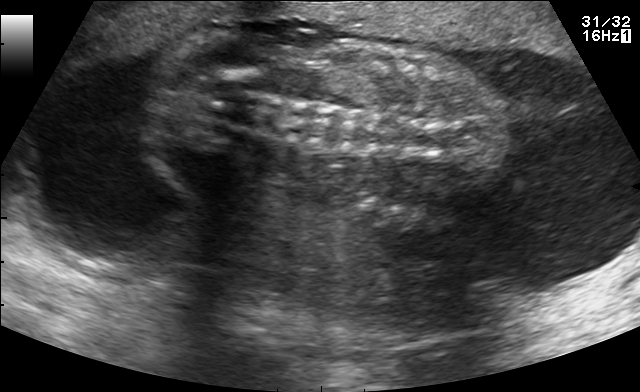
This is a 2D ultrasound frame. Does it show fetal abdomen, fetal brain, fetal femur, fetal thorax, maternal cervix, or other? If it's fetal brain and one of the three standard brain planes (trans-thalamic, trans-cerebellum, trans-ventricular), name which.

Other